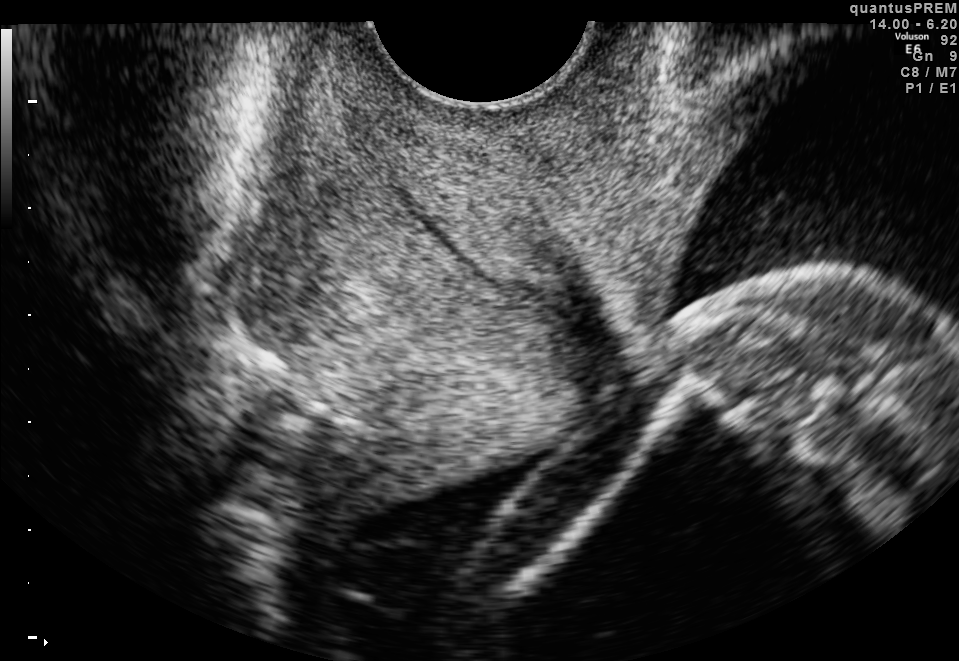
Identify the standard plane in this ultrasound image: fetal abdomen, fetal brain, fetal femur, fetal thorax, maternal cervix, or other. If it's fetal brain and one of the three standard brain planes (trans-thalamic, trans-cerebellum, trans-ventricular), name which.

Maternal cervix